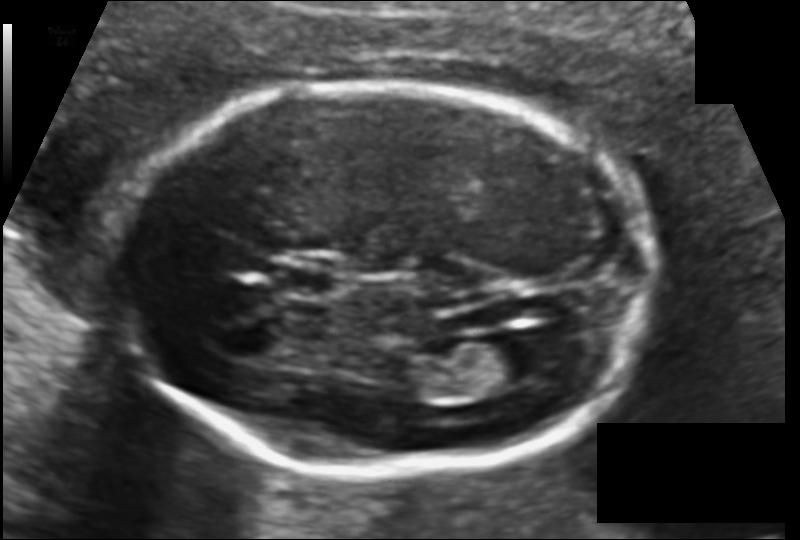
In this fetal head ultrasound, give the bounding box of the fetal head. Image width: 90.6 mm.

[122,84,657,474]